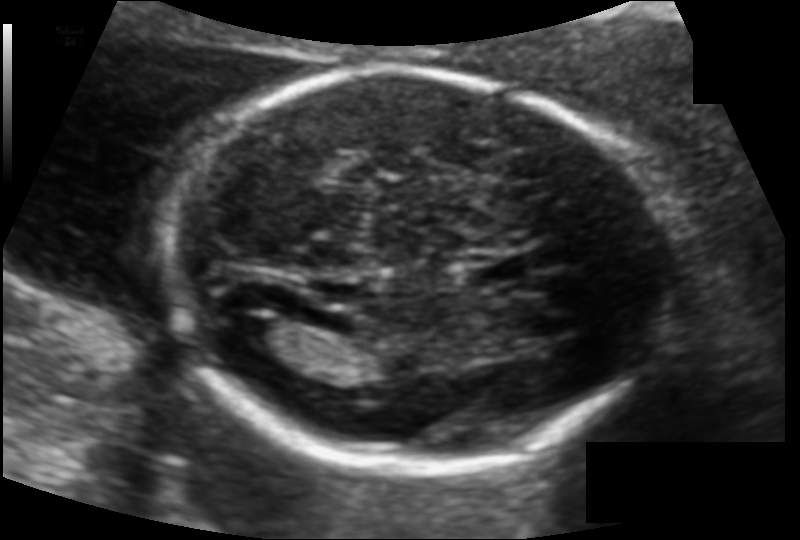
From this fetal ultrasound, estimate the head circumference (image width 91.9 mm).

Head circumference: 167.8 mm.